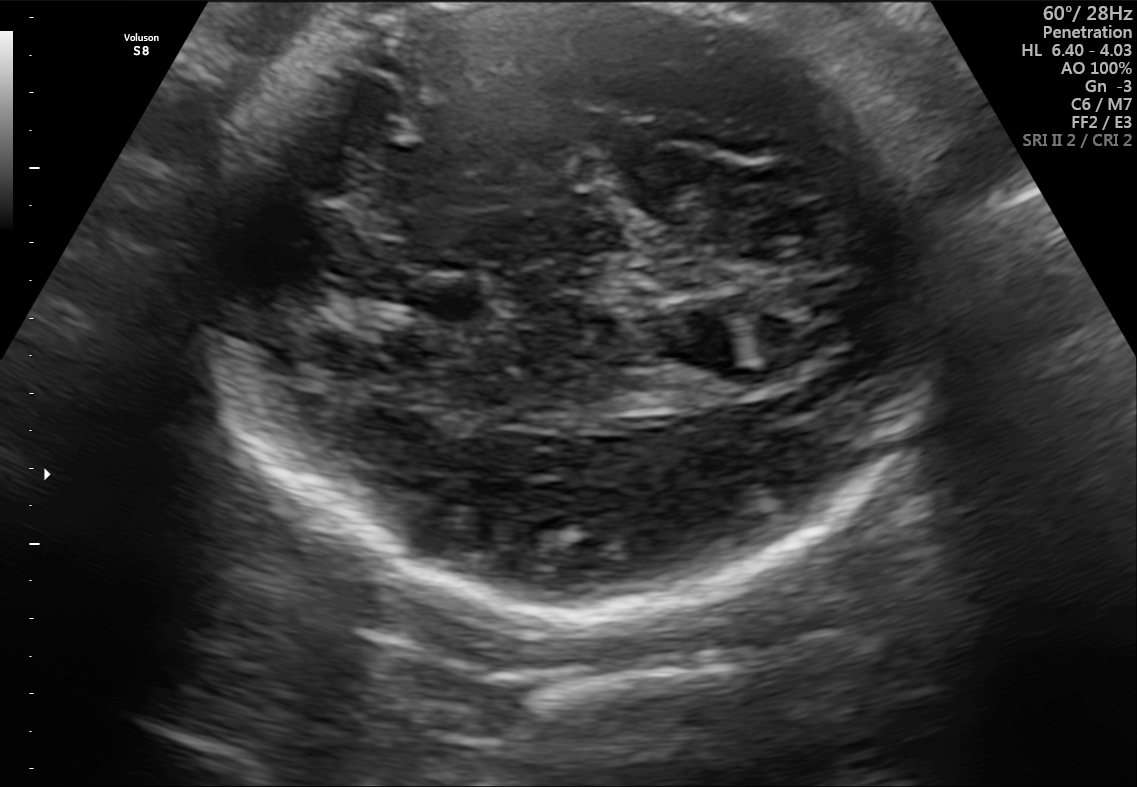
Fetal brain, trans-thalamic plane. Where is the fetal head?

Head bounding box: [209,5,938,620]